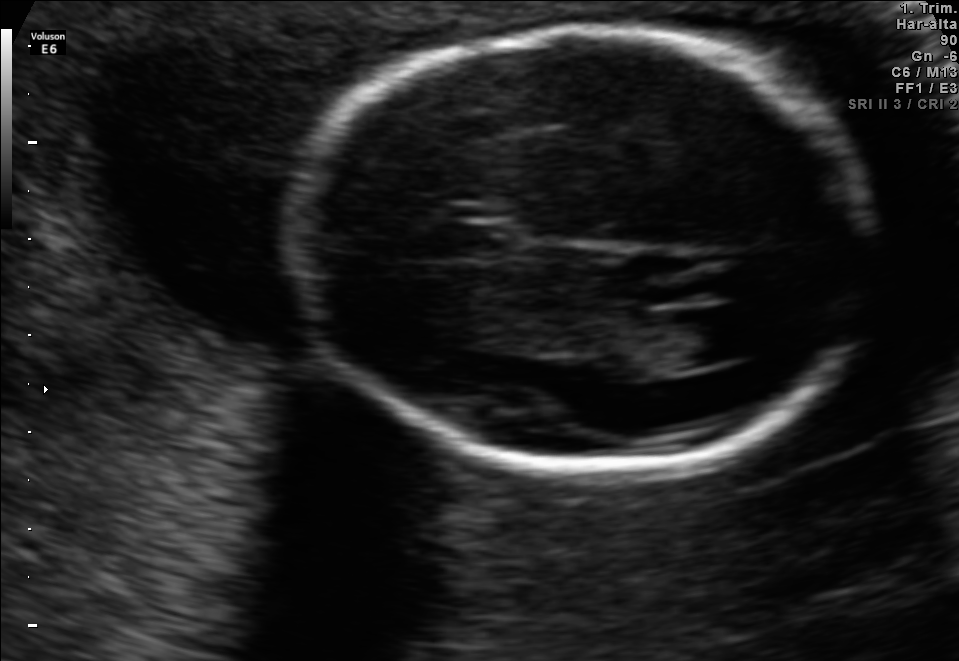
Fetal brain, trans-ventricular plane. Where is the fetal head?

Head bounding box: [281,23,888,476]